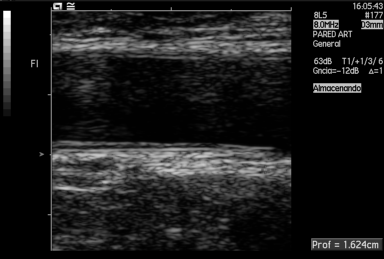
Classify this ultrasound image as one of these — fetal abdomen, fetal brain, fetal femur, fetal thorax, maternal cervix, or other. If it's fetal brain and one of the three standard brain planes (trans-thalamic, trans-cerebellum, trans-ventricular), name which.

Other